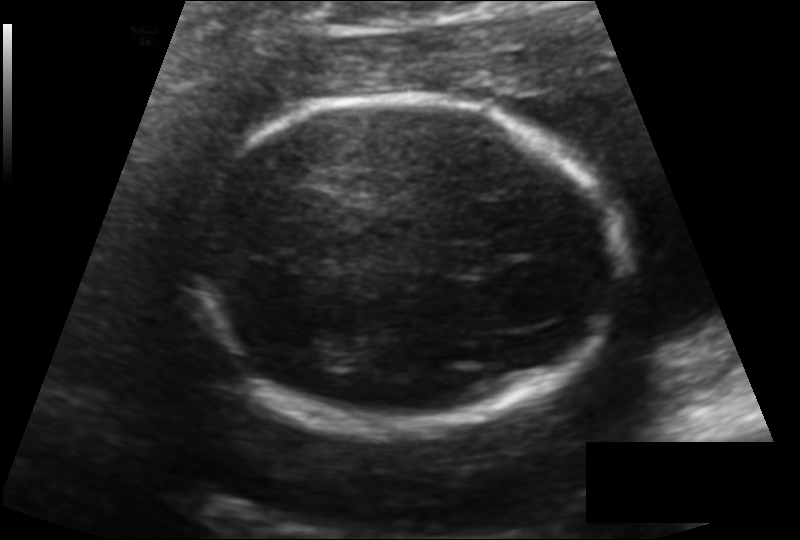
In this fetal head ultrasound, give bounding boxes for the head outline, cavum septum pellucidum (CSP), and lateral ventricle (LV), where visible. Image width: 109.0 mm.

Head: [178,99,627,430]